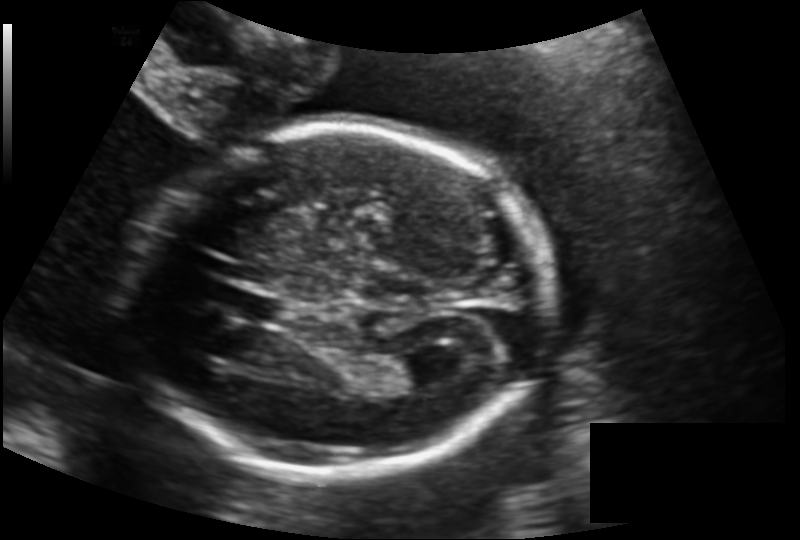
Fetal head ultrasound. Image width: 117.2 mm. Locate the lateral ventricle.

Lateral ventricle: [385,350,446,390]